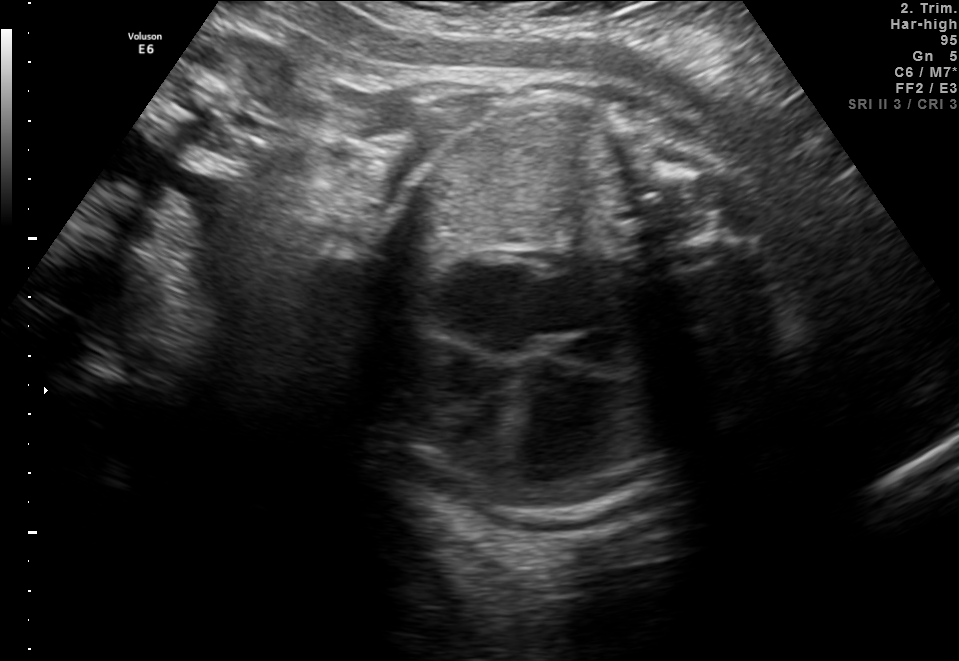
Which standard ultrasound plane is shown: fetal abdomen, fetal brain, fetal femur, fetal thorax, maternal cervix, or other? If it's fetal brain and one of the three standard brain planes (trans-thalamic, trans-cerebellum, trans-ventricular), name which.

Fetal thorax